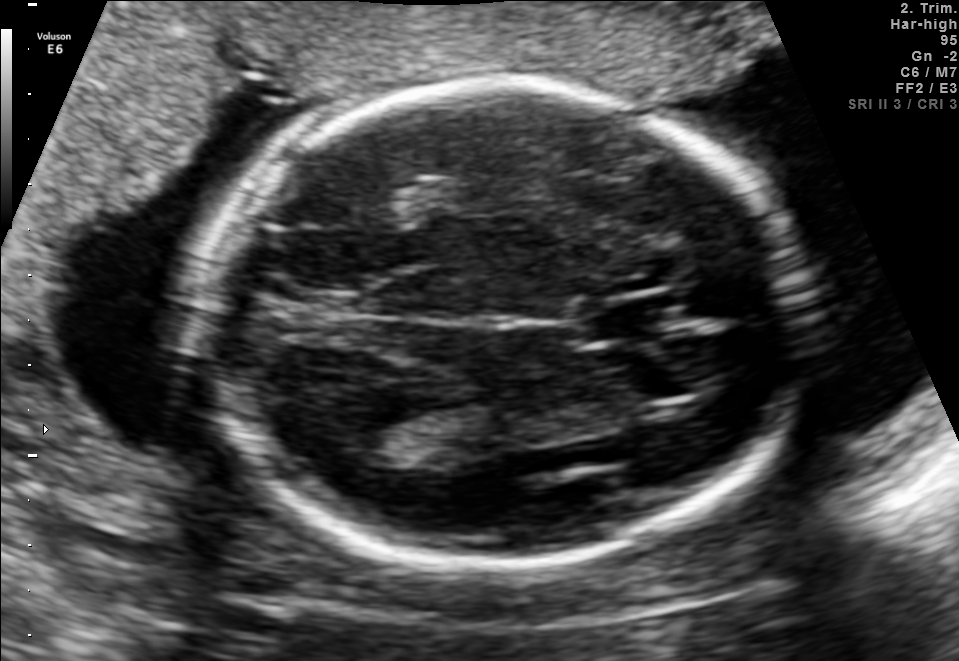
Fetal brain, trans-thalamic plane. Where is the fetal head?

Head bounding box: [200,83,789,560]